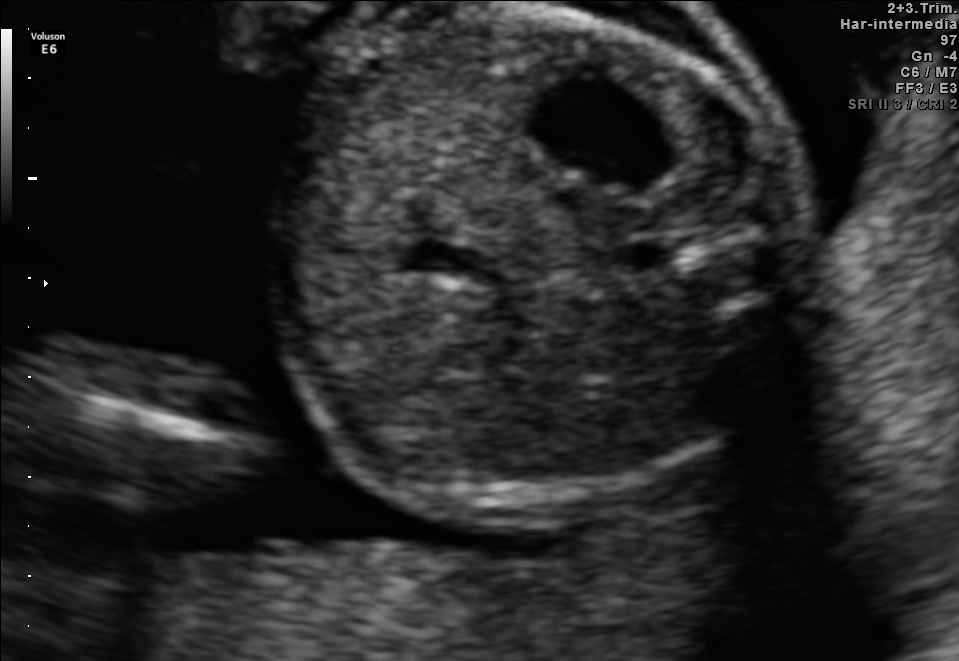
Classify this ultrasound image as one of these — fetal abdomen, fetal brain, fetal femur, fetal thorax, maternal cervix, or other. If it's fetal brain and one of the three standard brain planes (trans-thalamic, trans-cerebellum, trans-ventricular), name which.

Fetal abdomen